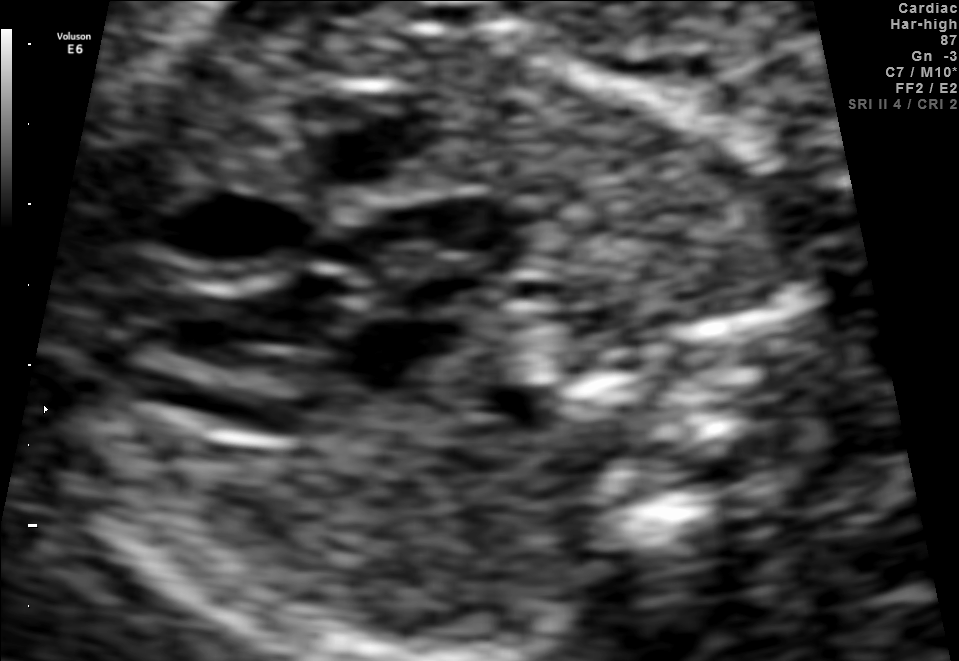
Identify the standard plane in this ultrasound image: fetal abdomen, fetal brain, fetal femur, fetal thorax, maternal cervix, or other. If it's fetal brain and one of the three standard brain planes (trans-thalamic, trans-cerebellum, trans-ventricular), name which.

Other